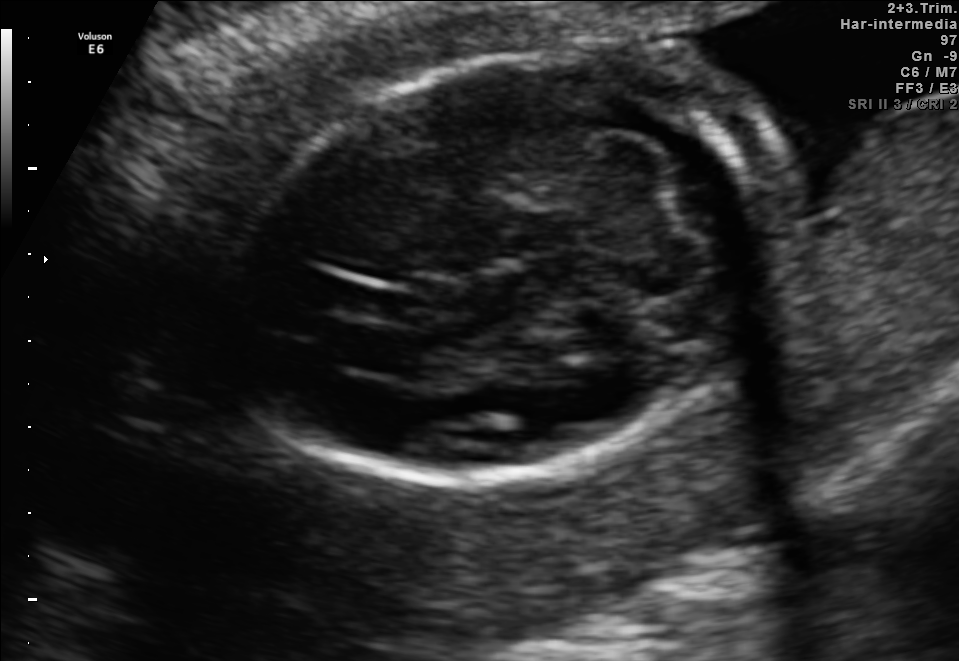
Fetal brain, trans-cerebellum plane. Where is the fetal head?

Head bounding box: [228,47,803,484]